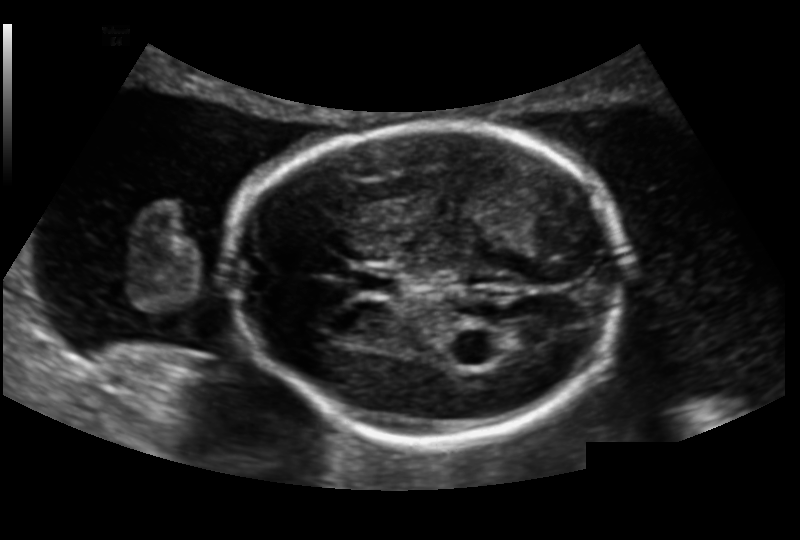
In this fetal head ultrasound, give the bounding box of the fetal head. Image width: 121.1 mm.

[229,123,626,444]